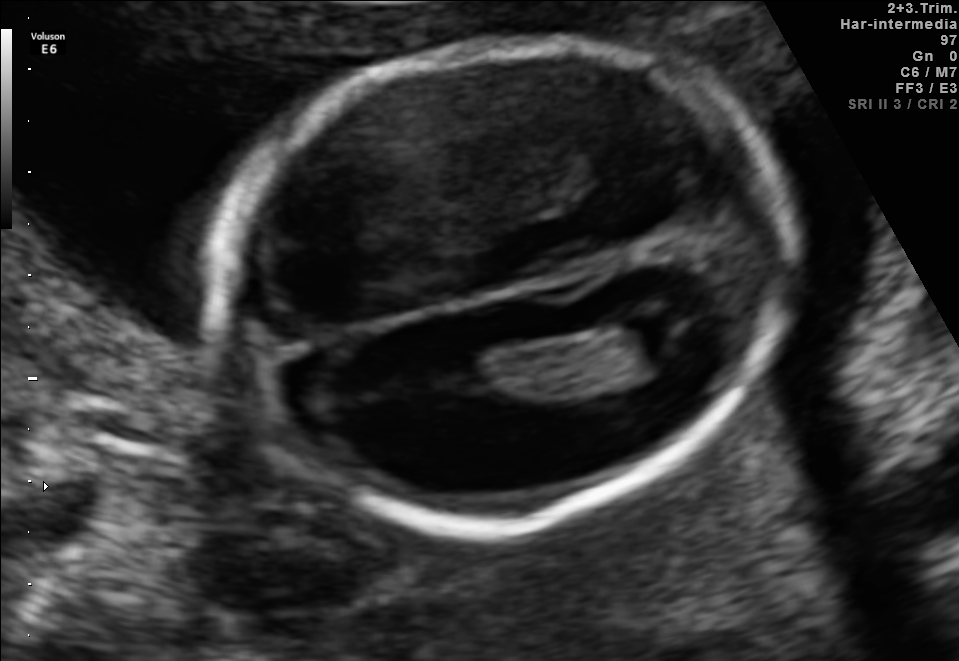
This is a 2D ultrasound frame. Does it show fetal abdomen, fetal brain, fetal femur, fetal thorax, maternal cervix, or other? If it's fetal brain and one of the three standard brain planes (trans-thalamic, trans-cerebellum, trans-ventricular), name which.

Fetal brain (trans-ventricular plane)